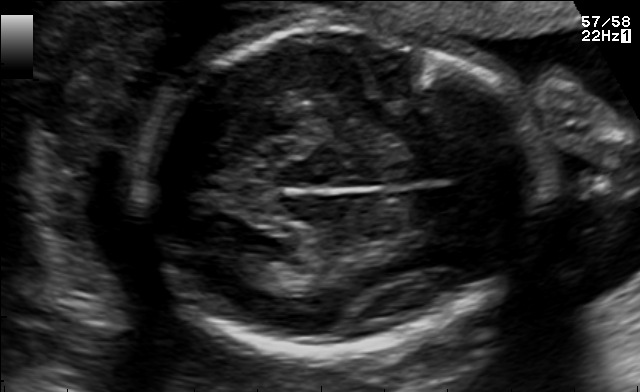
Fetal brain, trans-thalamic plane. Where is the fetal head?

Head bounding box: [143,24,522,353]